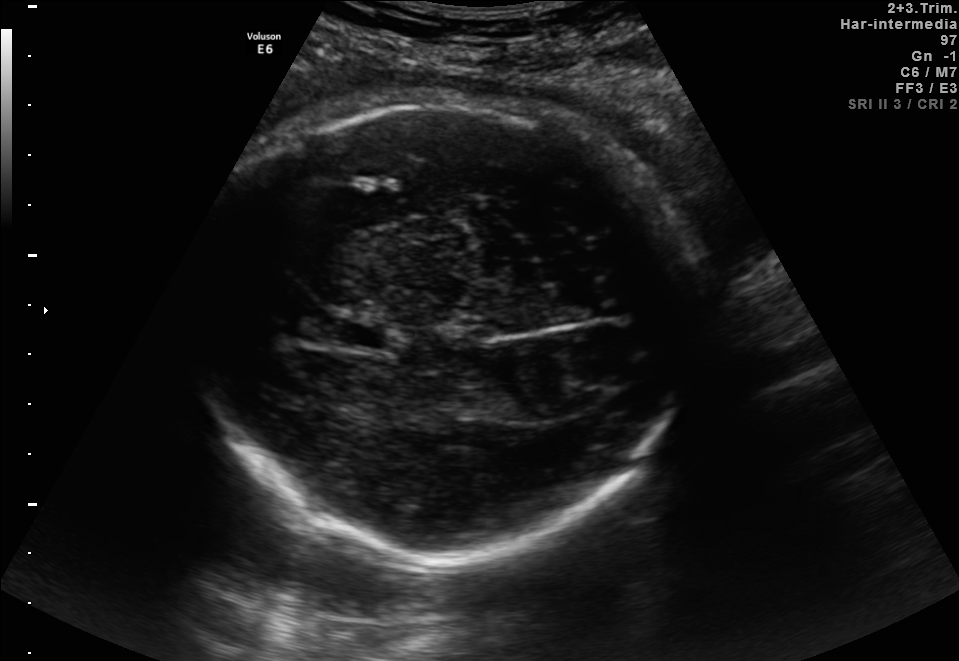
Fetal brain, trans-thalamic plane. Give [x1,y1,x2,y2] bounding boxes for each visible structure among: fetal head, CSP, LV.

Head: [188,100,689,559]
CSP: [334,318,388,350]